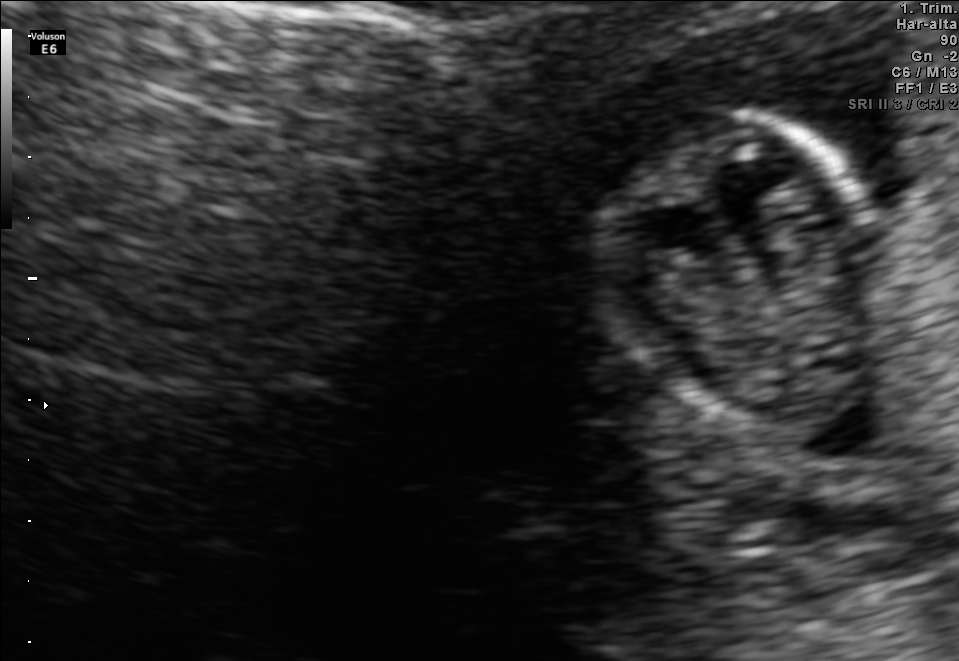
Identify the standard plane in this ultrasound image: fetal abdomen, fetal brain, fetal femur, fetal thorax, maternal cervix, or other. If it's fetal brain and one of the three standard brain planes (trans-thalamic, trans-cerebellum, trans-ventricular), name which.

Fetal brain